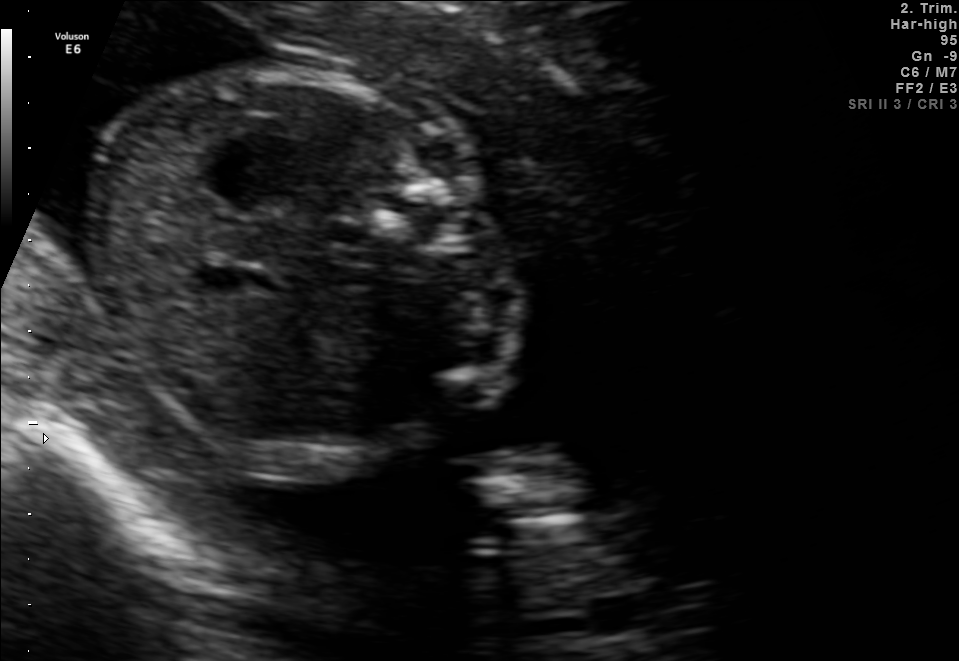
Identify the standard plane in this ultrasound image: fetal abdomen, fetal brain, fetal femur, fetal thorax, maternal cervix, or other. If it's fetal brain and one of the three standard brain planes (trans-thalamic, trans-cerebellum, trans-ventricular), name which.

Fetal abdomen